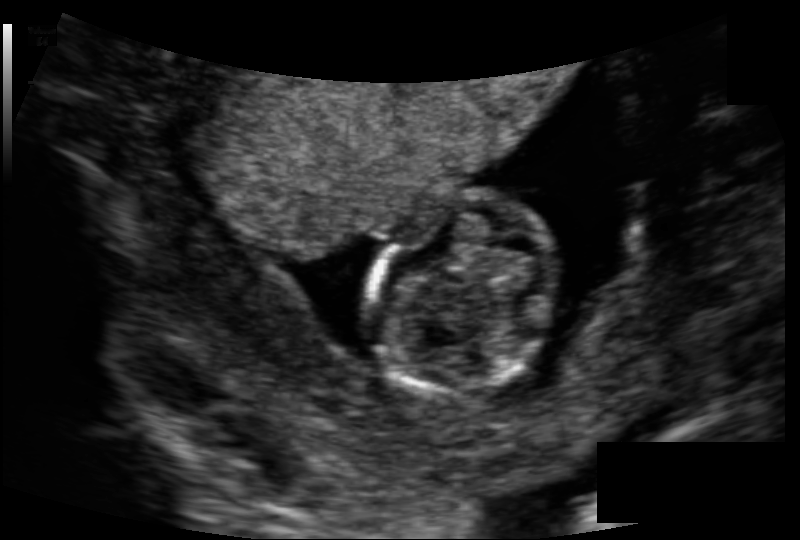
What is the fetal head circumference? Image width is 94.4 mm.

75.4 mm